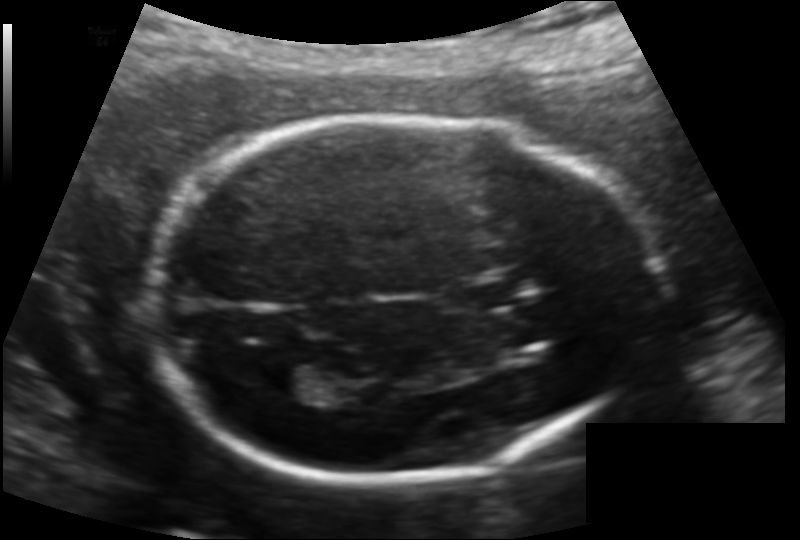
In this fetal head ultrasound, give the bounding box of the fetal head. Image width: 105.6 mm.

[142,115,660,477]